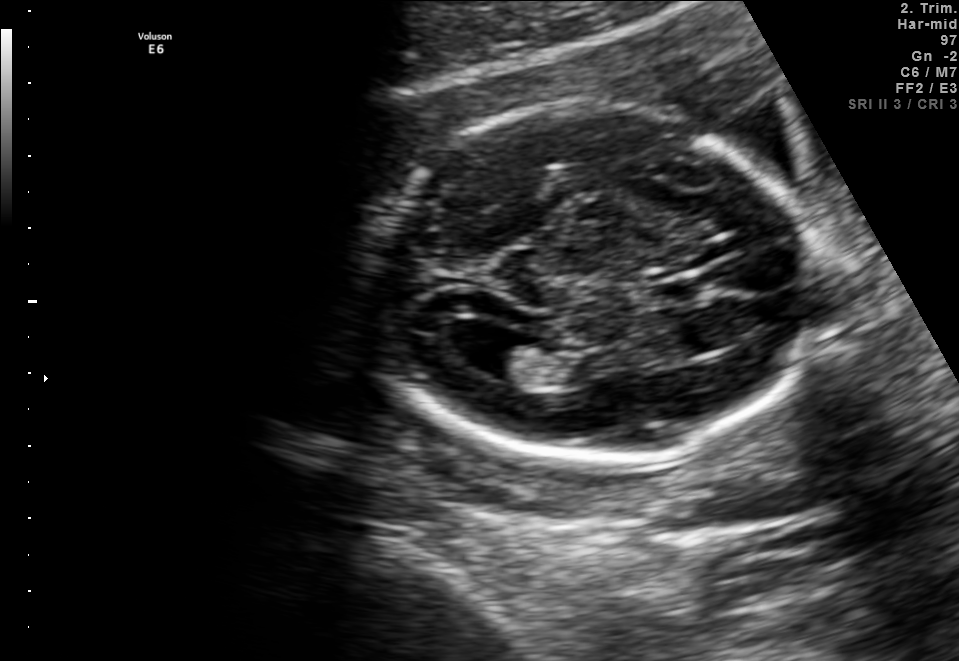
Fetal brain, trans-ventricular plane. Locate the fetal head.

Head: [358,104,831,475]